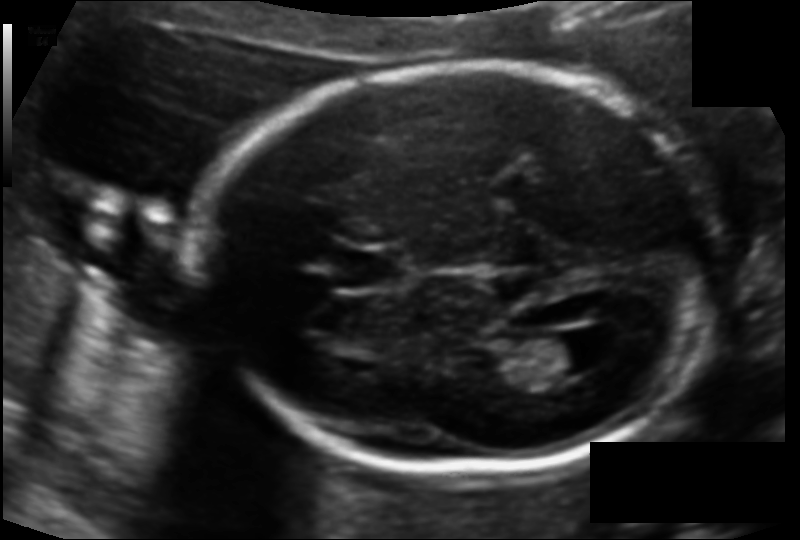
In this fetal head ultrasound, give the bounding box of the lateral ventricle. Image width: 94.2 mm.

[524,325,609,384]